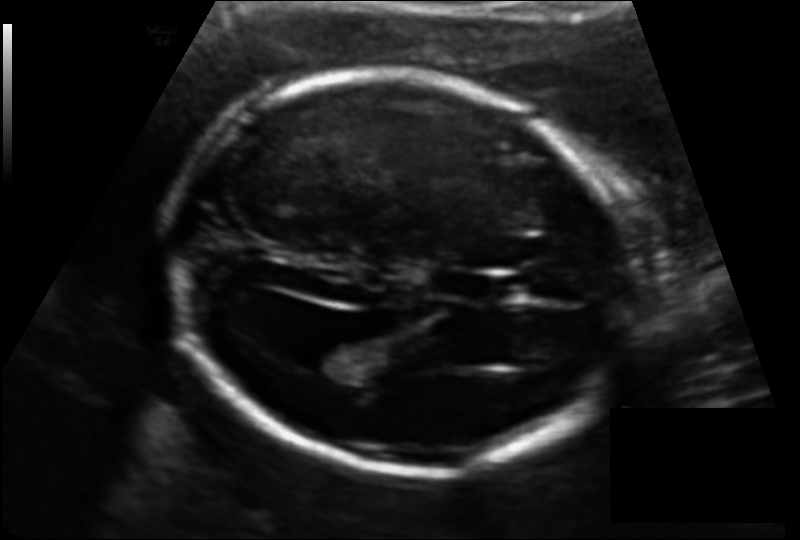
What is the fetal head circumference? Image width is 104.7 mm.

184.5 mm